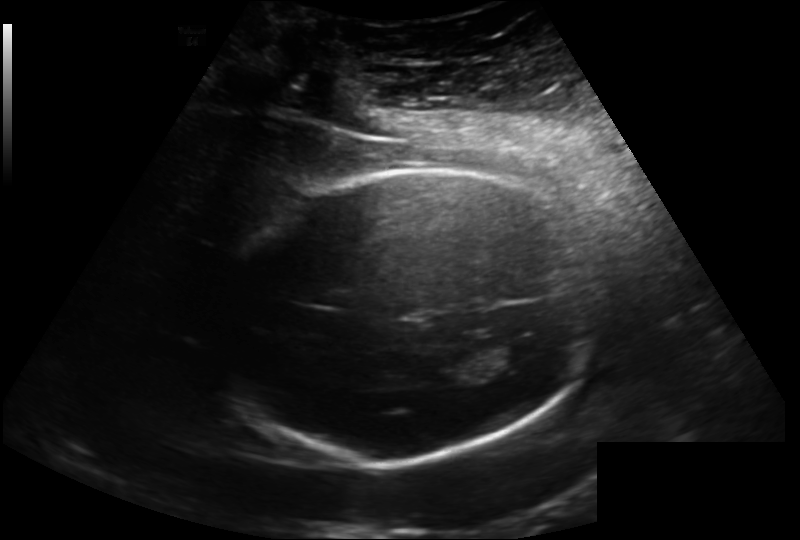
Fetal head ultrasound. Image width: 161.6 mm. Locate the lateral ventricle.

Lateral ventricle: [488,332,551,378]